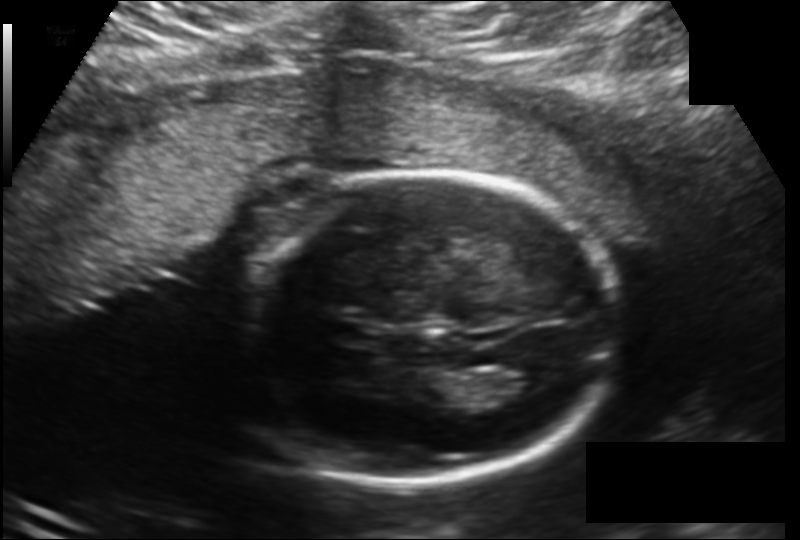
In this fetal head ultrasound, give the bounding box of the lateral ventricle. Image width: 132.4 mm.

[489,362,557,402]